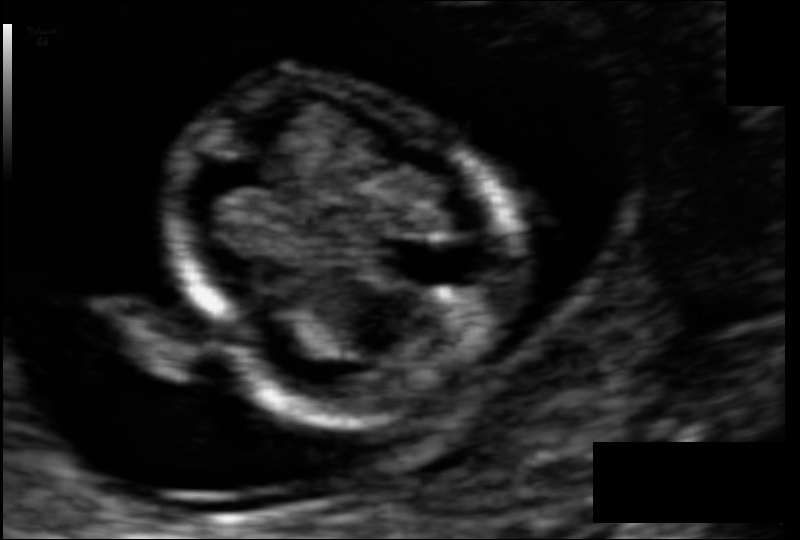
Estimate the fetal head circumference from this 2D ultrasound.

Head circumference: 67.2 mm (image width 47.3 mm).